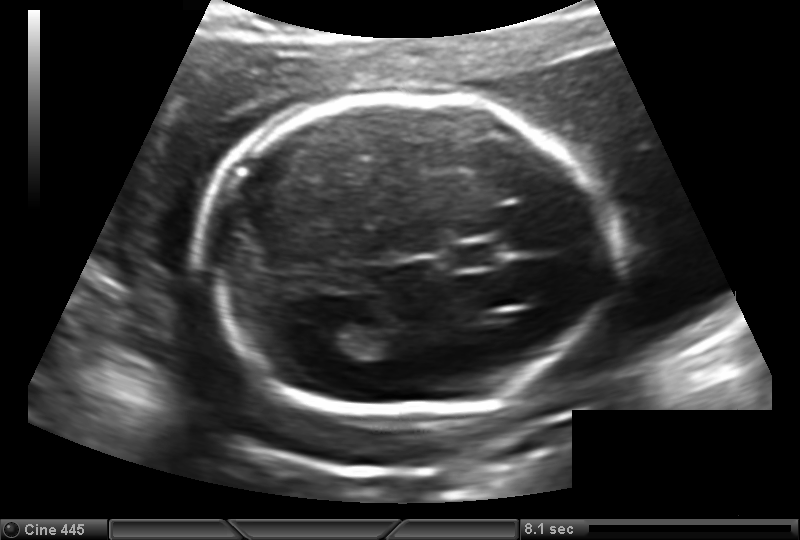
Fetal head ultrasound. Image width: 119.4 mm. Locate the cavum septum pellucidum.

CSP: [446,238,504,272]